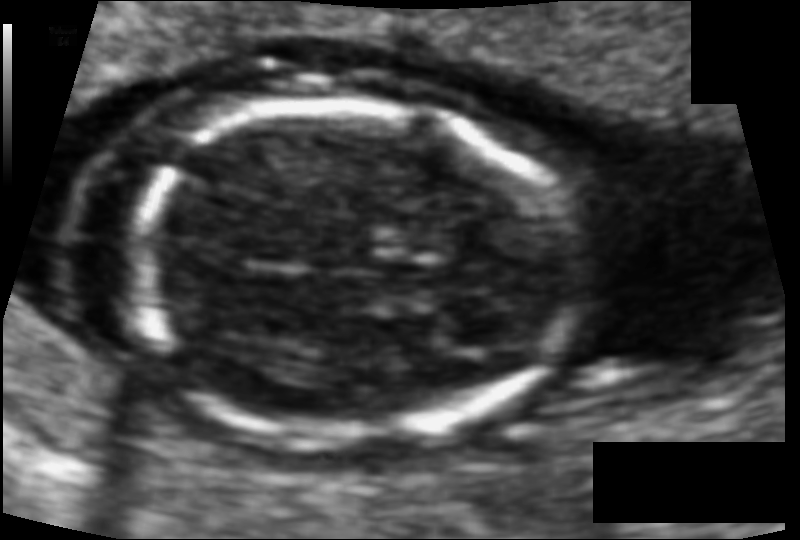
Estimate the fetal head circumference from this 2D ultrasound.

Head circumference: 105.0 mm (image width 65.1 mm).